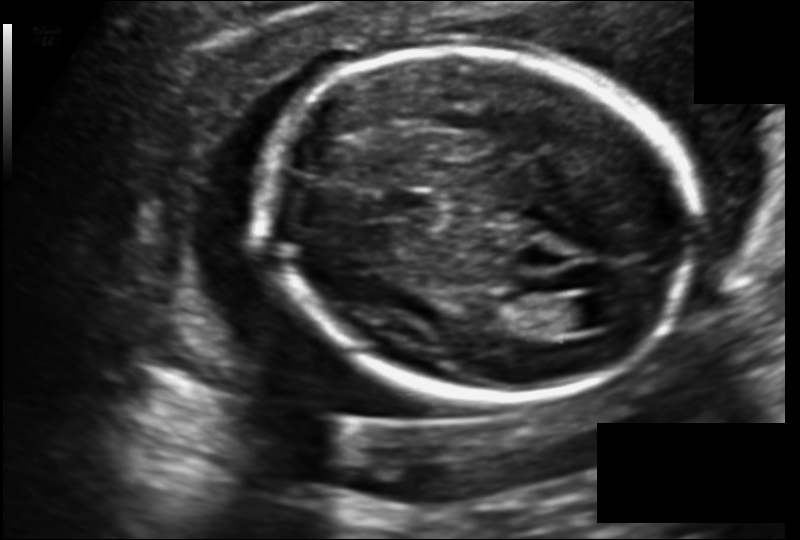
Fetal head ultrasound. Image width: 111.6 mm. Locate the lateral ventricle.

Lateral ventricle: [544,294,605,336]